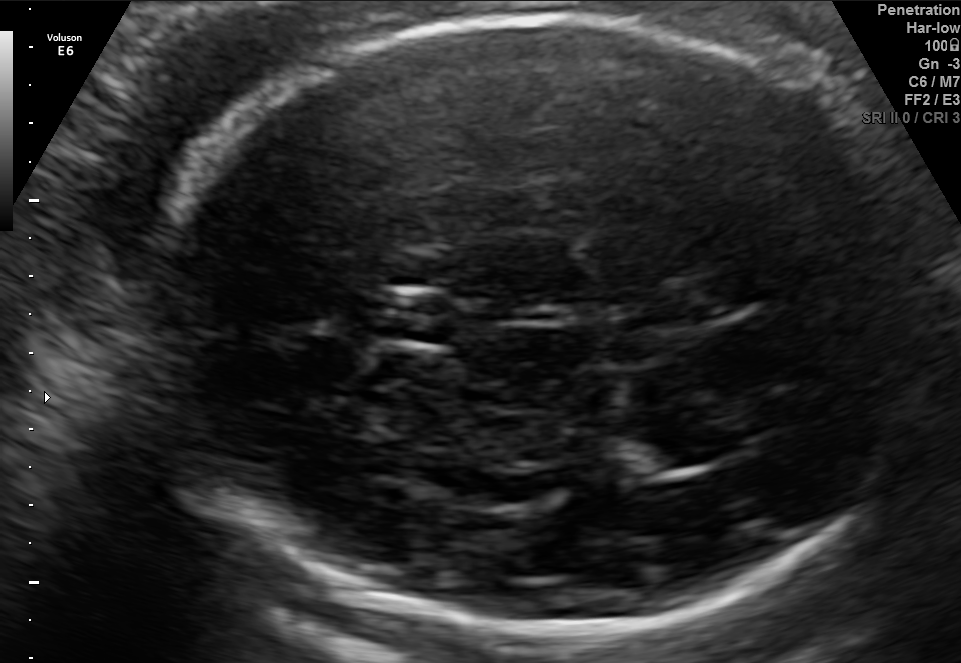
Fetal brain, trans-thalamic plane. Locate the lateral ventricle.

Lateral ventricle: [612,418,731,482]